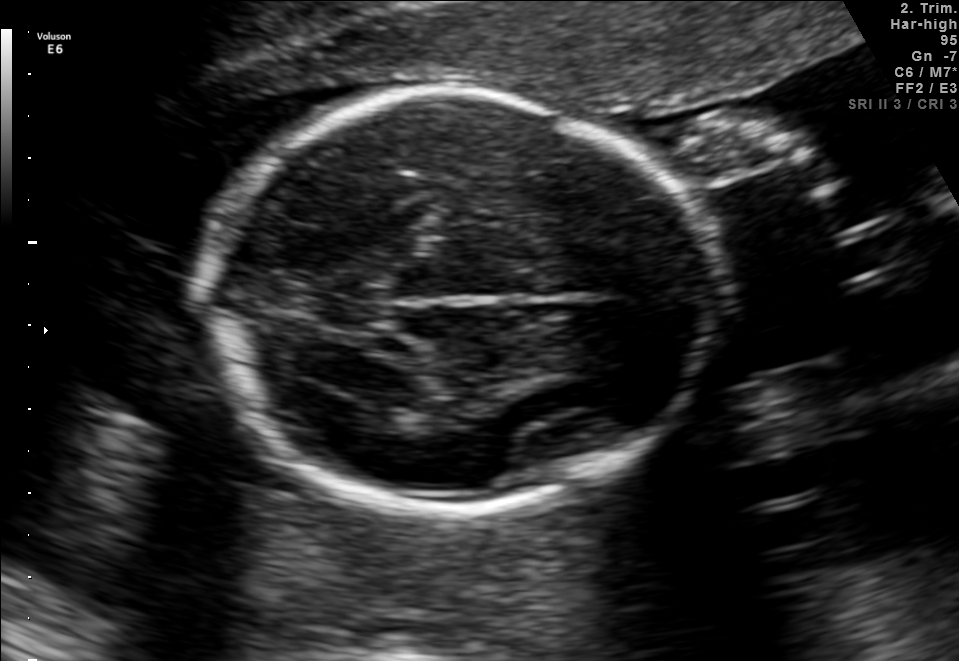
Classify this ultrasound image as one of these — fetal abdomen, fetal brain, fetal femur, fetal thorax, maternal cervix, or other. If it's fetal brain and one of the three standard brain planes (trans-thalamic, trans-cerebellum, trans-ventricular), name which.

Fetal brain (trans-thalamic plane)